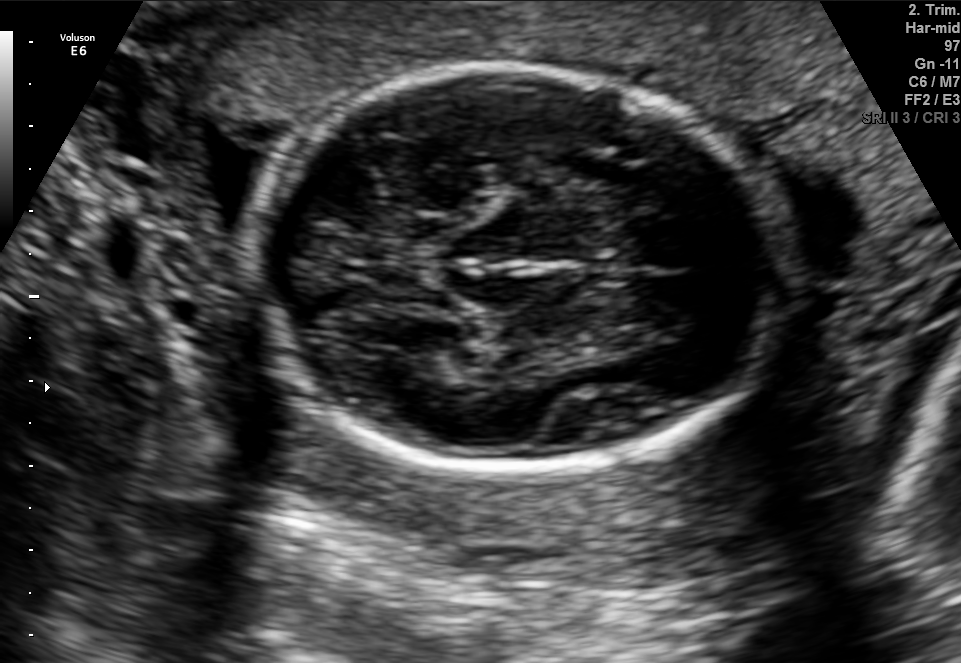
Fetal brain, trans-thalamic plane. Give [x1,y1,x2,y2] bounding boxes for each visible structure among: fetal head, CSP, LV.

Head: [254,68,776,468]